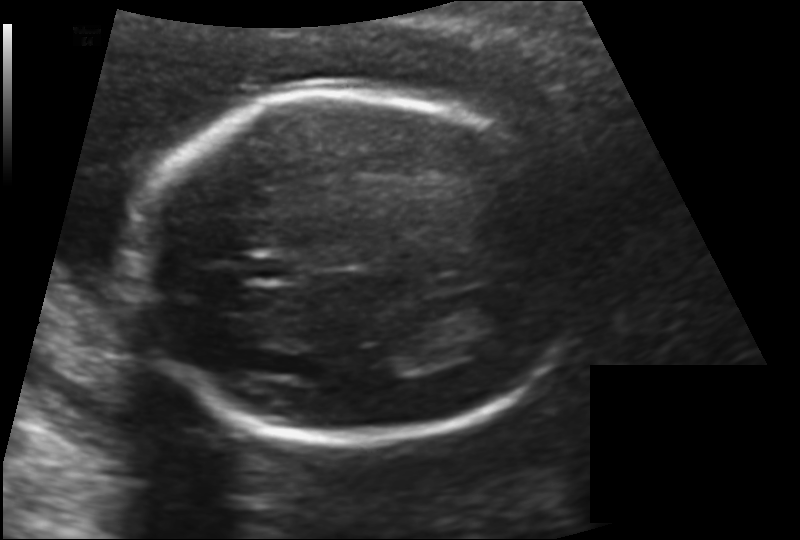
From this fetal ultrasound, estimate the head circumference (image width 113.8 mm).

Head circumference: 185.1 mm.